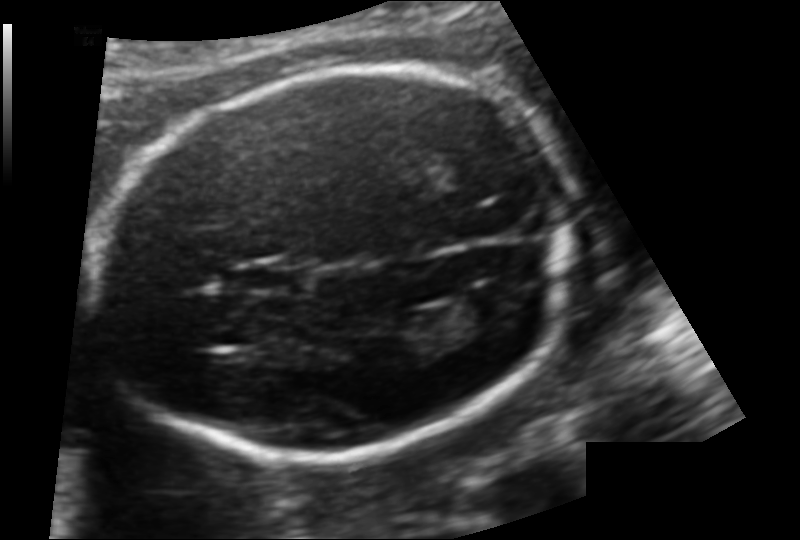
Fetal head ultrasound. Image width: 98.8 mm. Locate the lateral ventricle.

Lateral ventricle: [443,282,510,337]